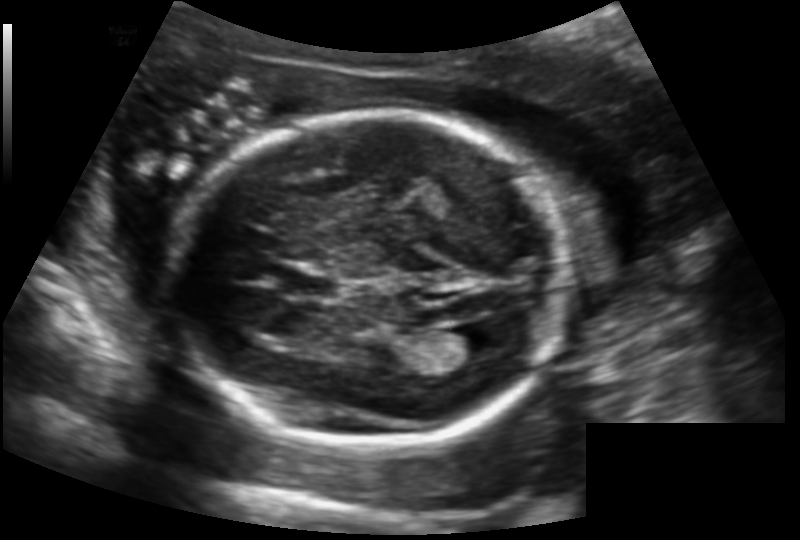
Fetal head ultrasound. Image width: 117.4 mm. Where is the cavum septum pellucidum?

CSP bounding box: [280,267,340,298]